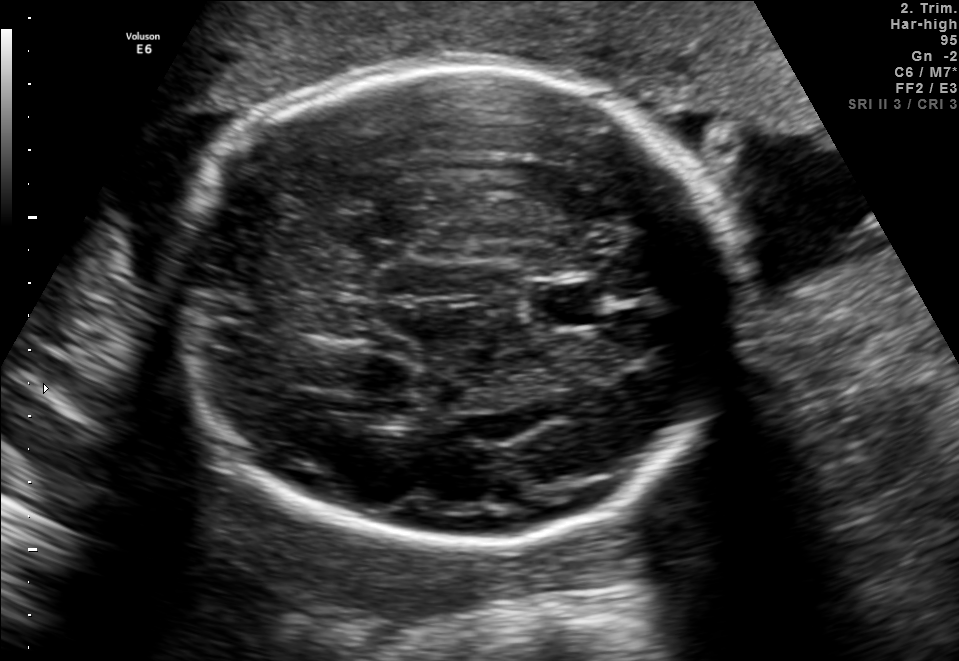
Fetal brain, trans-thalamic plane. Locate the cavum septum pellucidum.

CSP: [533,281,603,330]